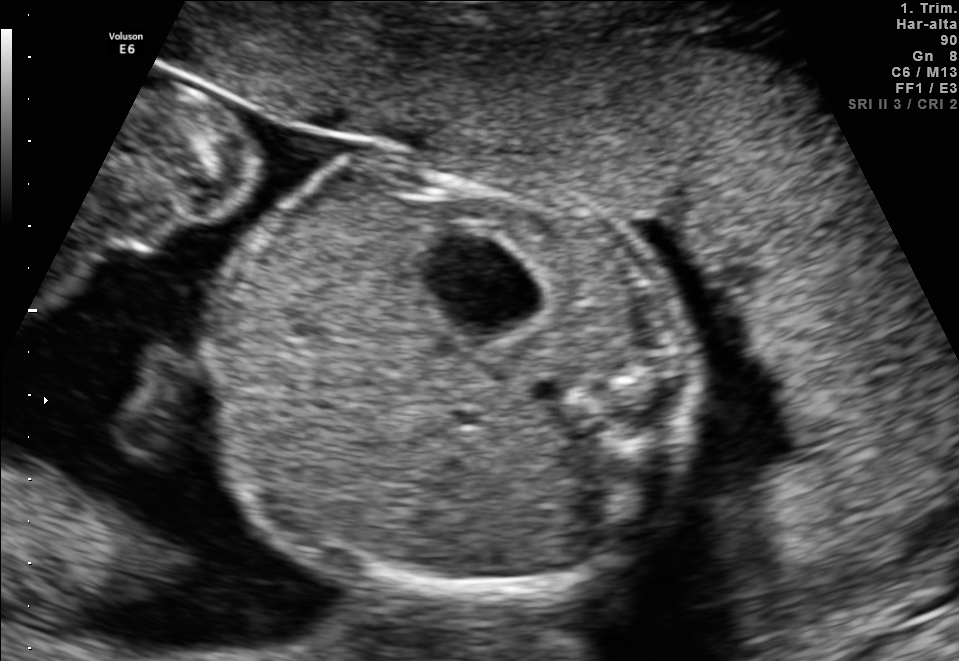
Which standard ultrasound plane is shown: fetal abdomen, fetal brain, fetal femur, fetal thorax, maternal cervix, or other? If it's fetal brain and one of the three standard brain planes (trans-thalamic, trans-cerebellum, trans-ventricular), name which.

Fetal abdomen